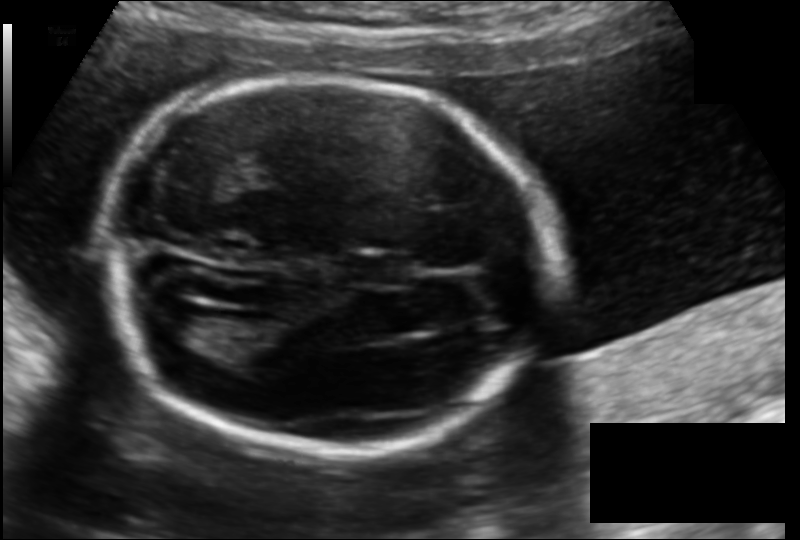
In this fetal head ultrasound, give the bounding box of the cavum septum pellucidum. Image width: 107.8 mm.

[354,256,412,284]